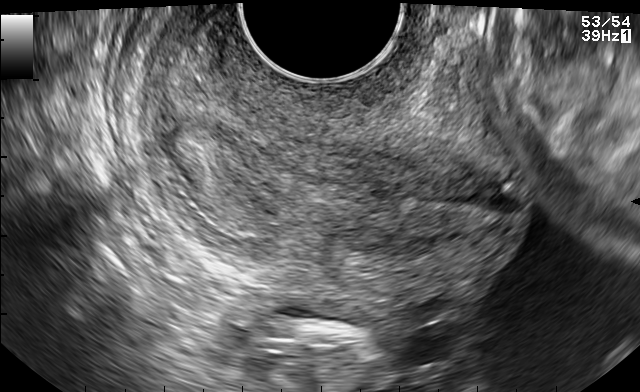
Which standard ultrasound plane is shown: fetal abdomen, fetal brain, fetal femur, fetal thorax, maternal cervix, or other? If it's fetal brain and one of the three standard brain planes (trans-thalamic, trans-cerebellum, trans-ventricular), name which.

Maternal cervix